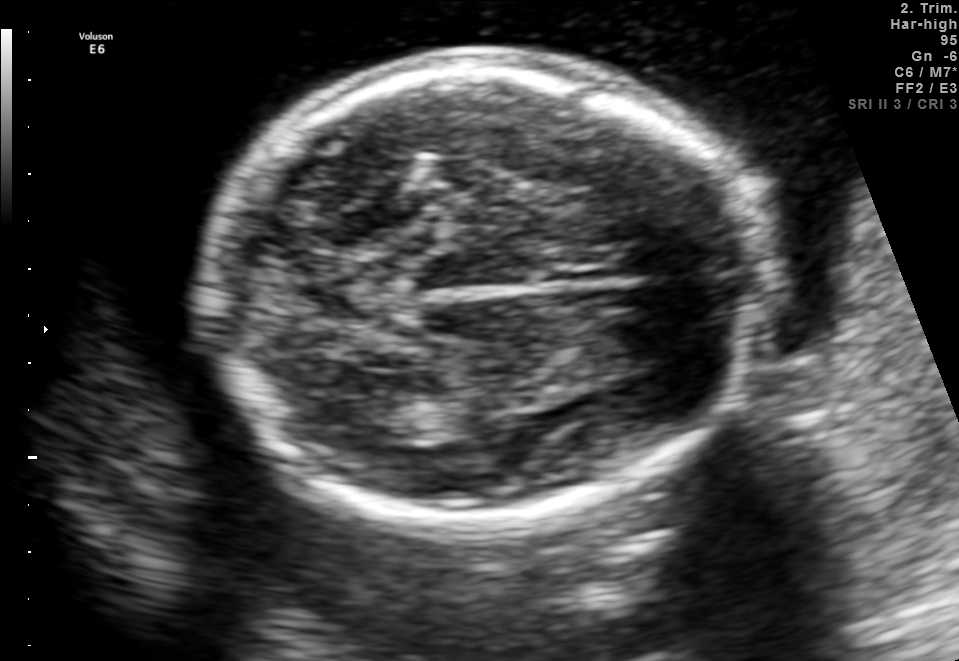
Identify the standard plane in this ultrasound image: fetal abdomen, fetal brain, fetal femur, fetal thorax, maternal cervix, or other. If it's fetal brain and one of the three standard brain planes (trans-thalamic, trans-cerebellum, trans-ventricular), name which.

Fetal brain (trans-thalamic plane)